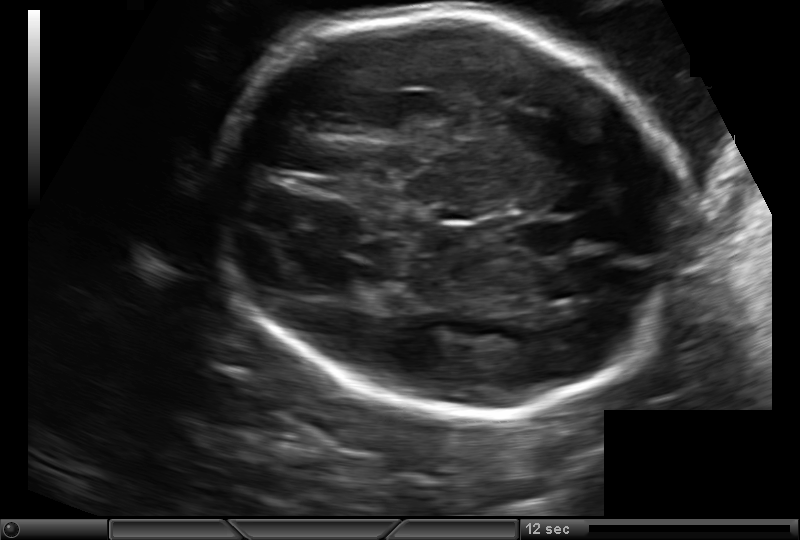
Fetal head ultrasound. Image width: 137.2 mm. Give [x1,y1,x2,y2] bounding boxes for each visible structure among: fetal head, CSP, LV.

Head: [216,14,689,415]